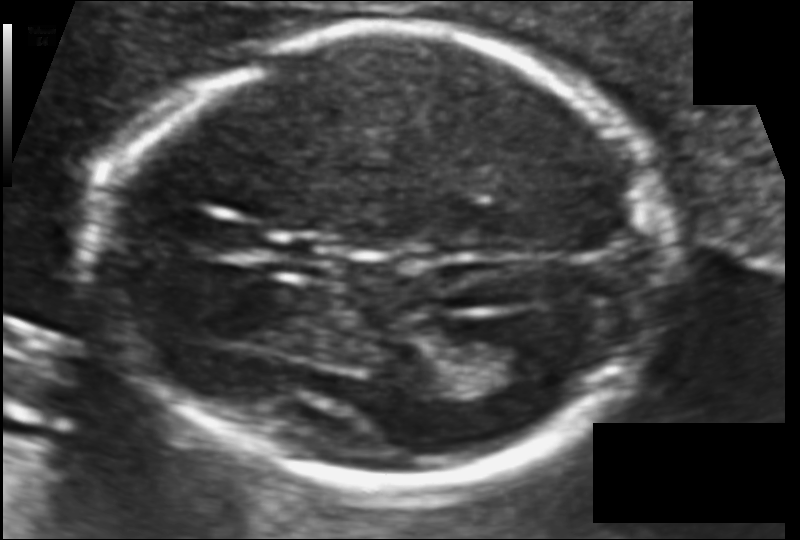
In this fetal head ultrasound, give bounding boxes for the head outline, cavum septum pellucidum (CSP), and lateral ventricle (LV), where visible. Image width: 78.9 mm.

Head: [102,28,662,488]
Lateral ventricle: [455,323,552,393]